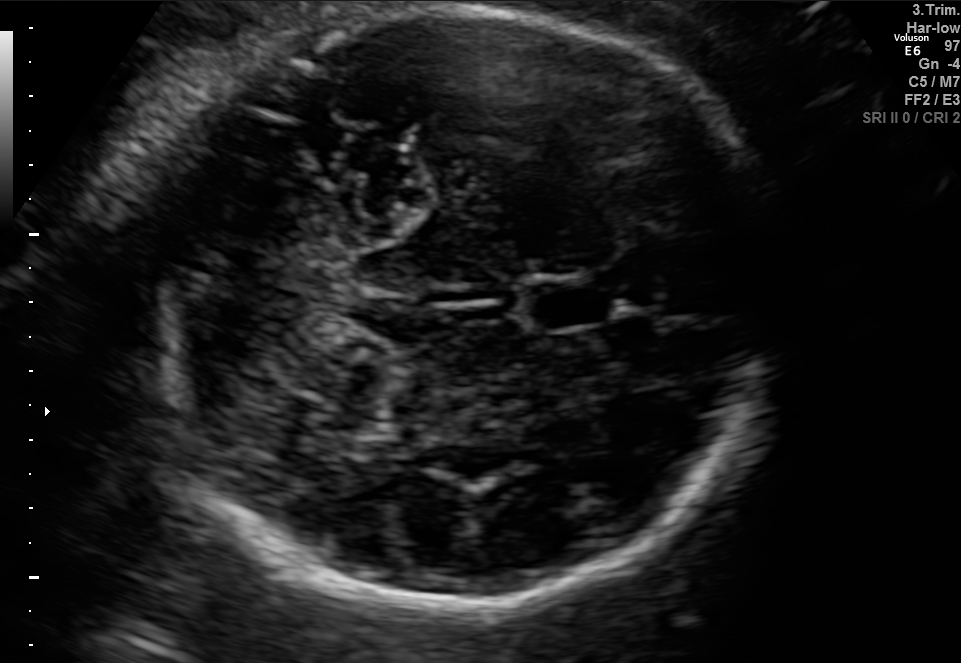
In this fetal brain, trans-cerebellum plane, give bounding boxes for the head outline, cavum septum pellucidum (CSP), and lateral ventricle (LV), where visible.

Head: [141,8,766,605]
CSP: [523,276,612,334]